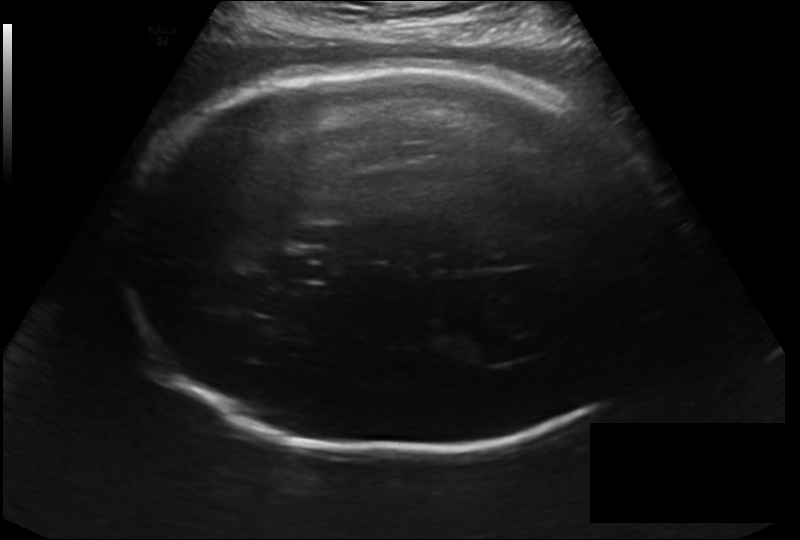
Measure the fetal head circumference shown in this ultrasound image. Image width: 171.6 mm.

Head circumference: 327.1 mm.